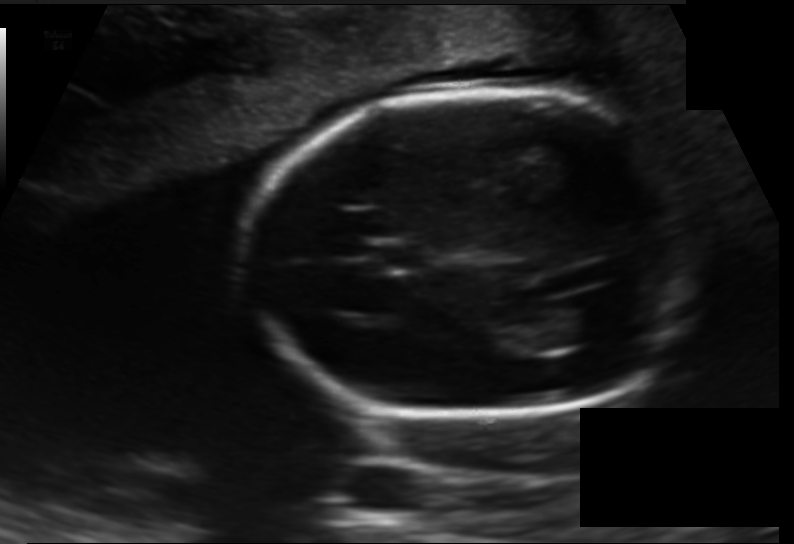
Fetal head ultrasound. Image width: 109.8 mm. Where is the cavum septum pellucidum?

CSP bounding box: [371,245,426,269]